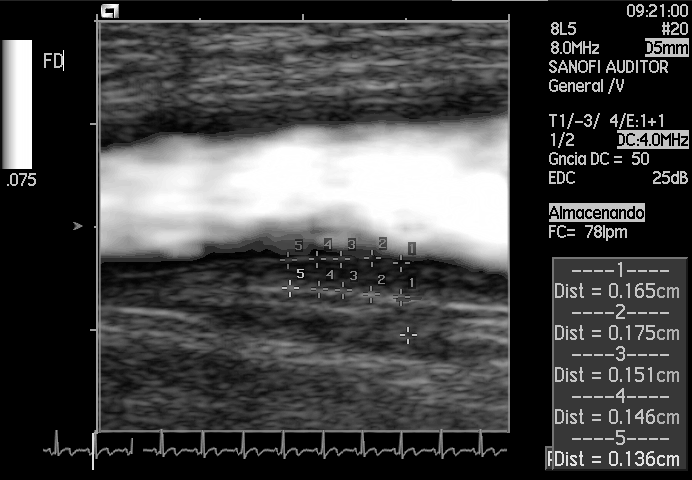
Classify this ultrasound image as one of these — fetal abdomen, fetal brain, fetal femur, fetal thorax, maternal cervix, or other. If it's fetal brain and one of the three standard brain planes (trans-thalamic, trans-cerebellum, trans-ventricular), name which.

Other